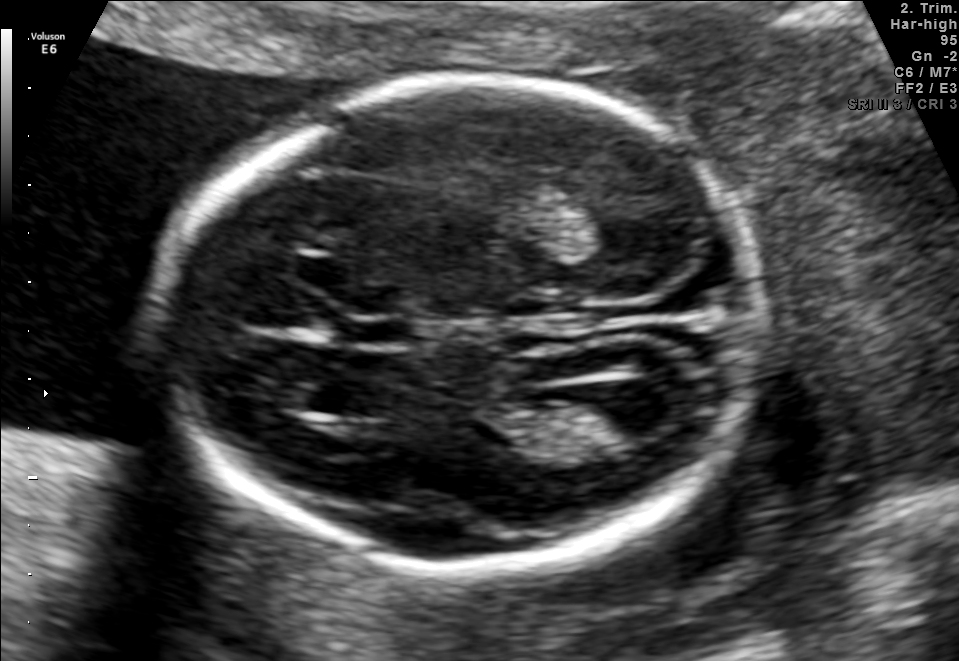
Fetal brain, trans-ventricular plane. Locate the fetal head.

Head: [145,71,780,580]